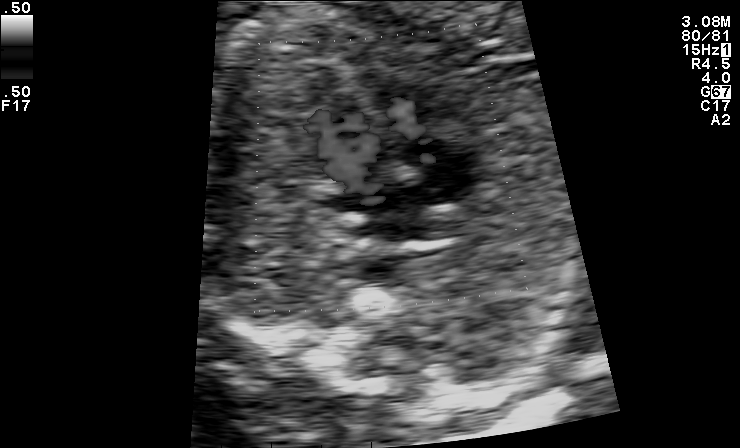
This is a 2D ultrasound frame. Does it show fetal abdomen, fetal brain, fetal femur, fetal thorax, maternal cervix, or other? If it's fetal brain and one of the three standard brain planes (trans-thalamic, trans-cerebellum, trans-ventricular), name which.

Other